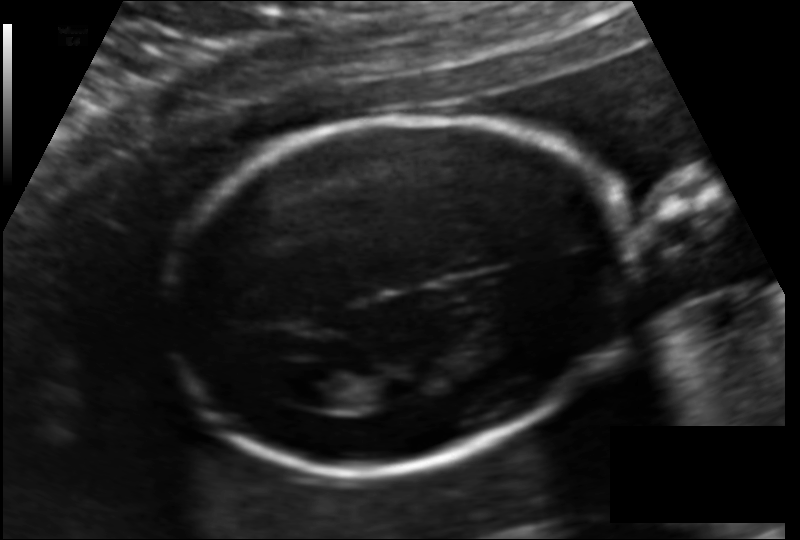
Fetal head ultrasound. Image width: 101.5 mm. Where is the lateral ventricle?

Lateral ventricle bounding box: [287,367,352,410]